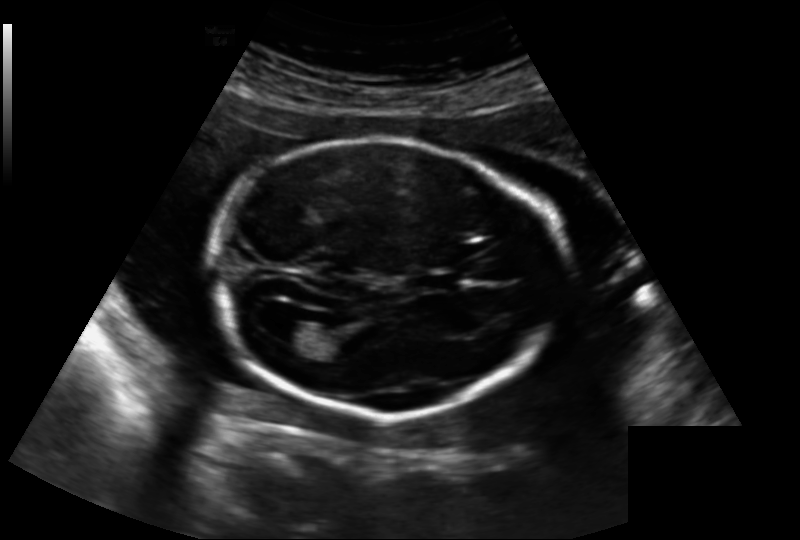
In this fetal head ultrasound, give the bounding box of the fetal head. Image width: 150.3 mm.

[210,139,563,416]